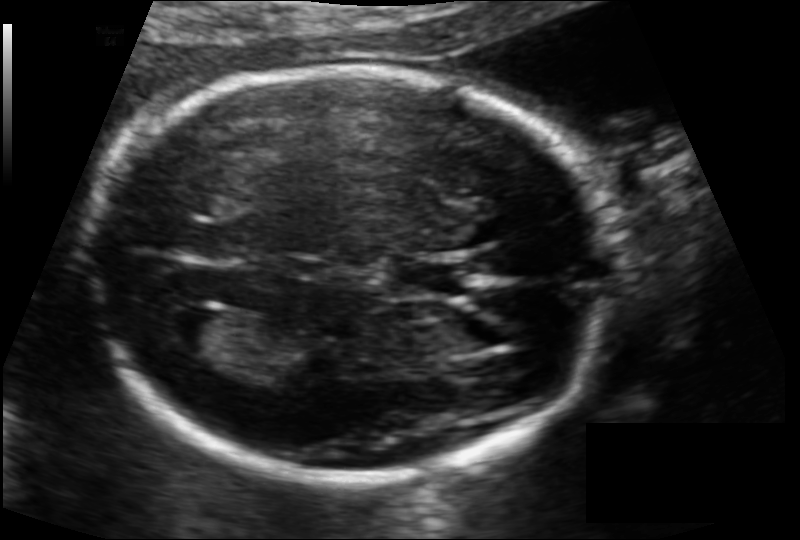
Fetal head ultrasound. Image width: 91.1 mm. Locate the fetal head.

Head: [98,66,610,479]